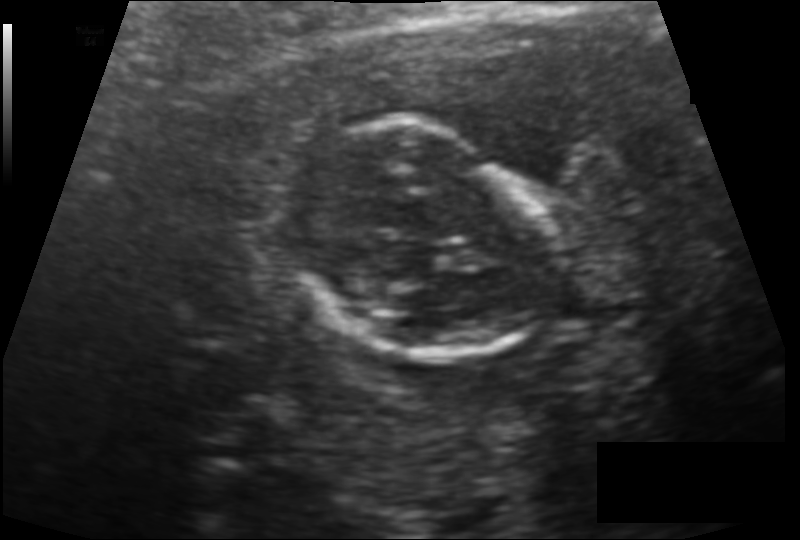
Estimate the fetal head circumference from this 2D ultrasound. Image width: 91.6 mm.

Head circumference: 97.2 mm.